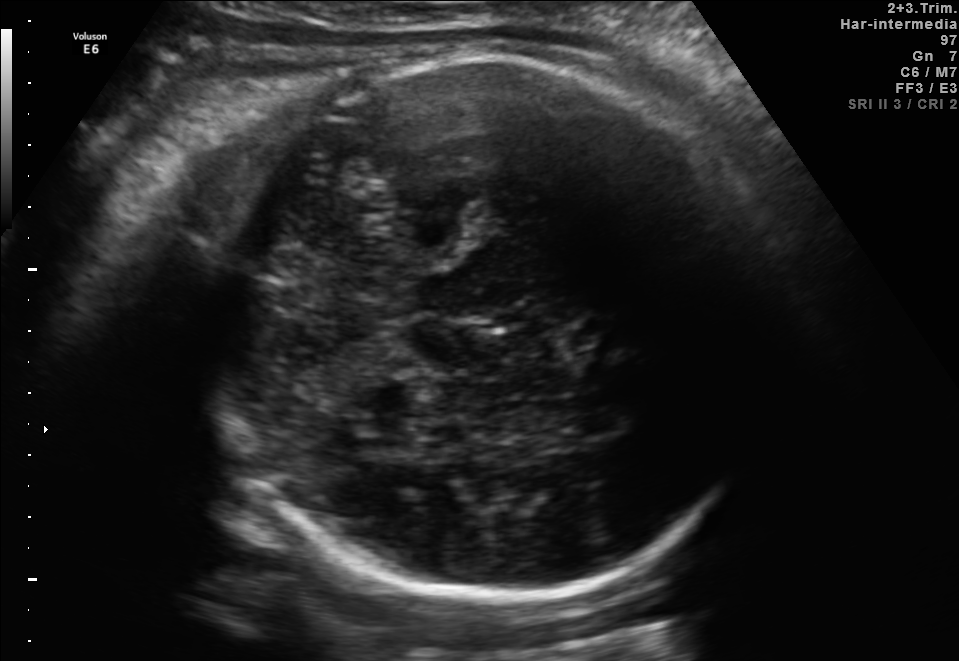
Fetal brain, trans-cerebellum plane. Where is the fetal head?

Head bounding box: [214,57,769,602]